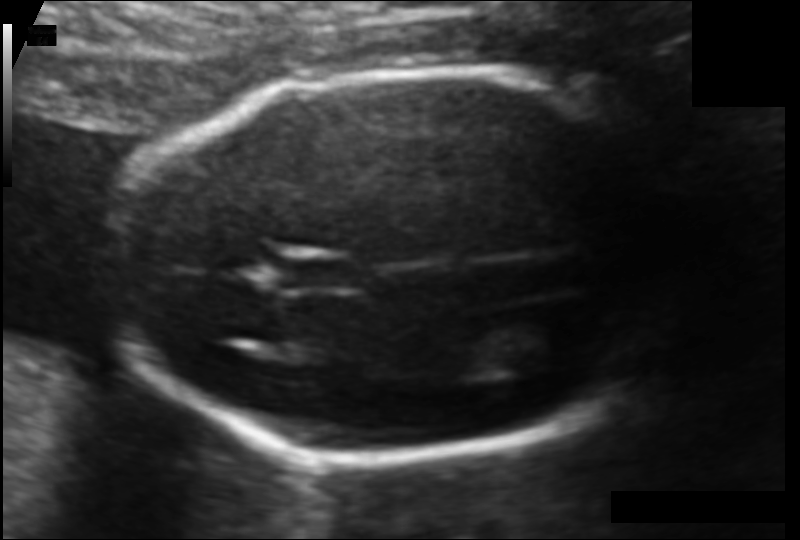
Estimate the fetal head circumference from this 2D ultrasound. Image width: 82.3 mm.

Head circumference: 159.6 mm.